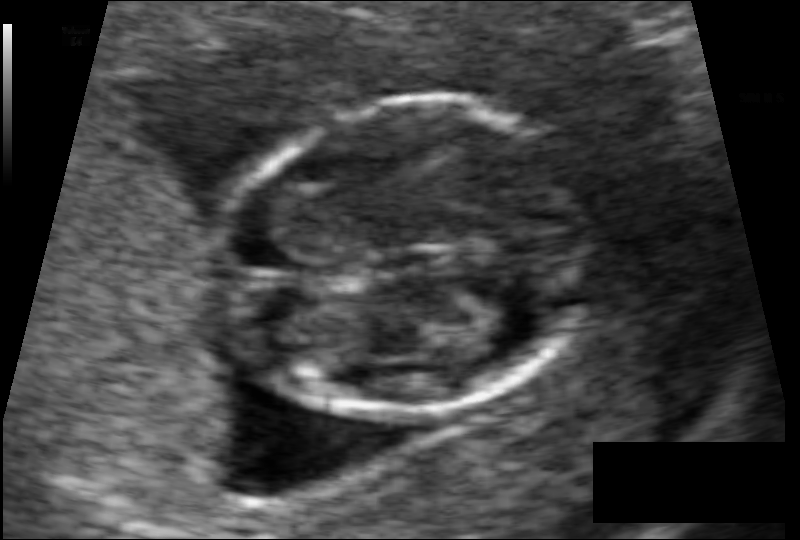
In this fetal head ultrasound, give the bounding box of the fetal head. Image width: 48.9 mm.

[213,104,596,418]